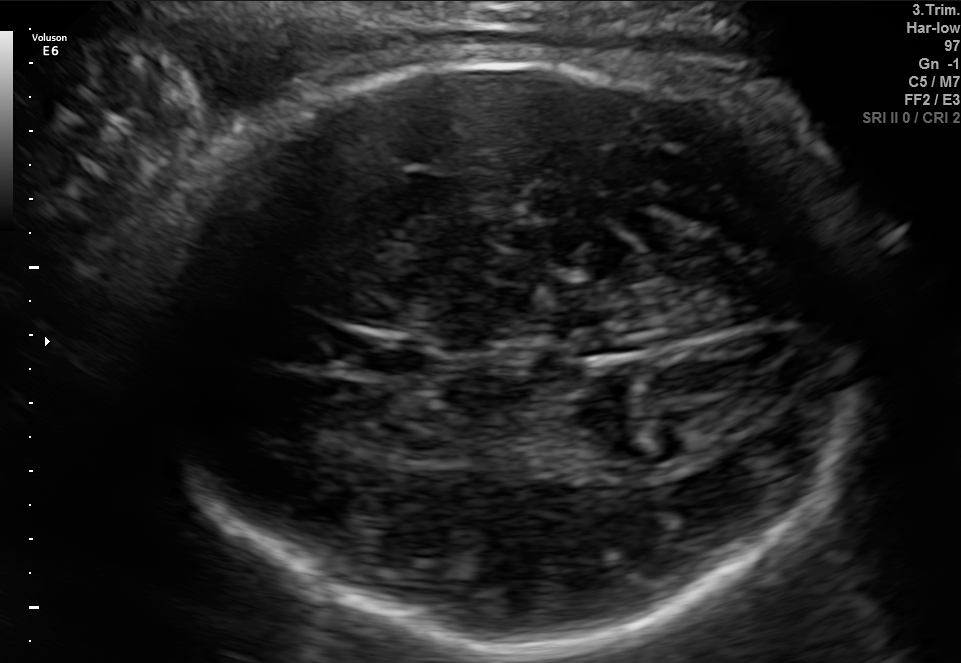
Fetal brain, trans-thalamic plane. Locate the fetal head and, if visible, the cavum septum pellucidum (CSP) and lateral ventricle (LV). Give bounding boxes as [x1,y1,x2,y2].

Head: [153,61,856,652]
CSP: [334,329,431,385]